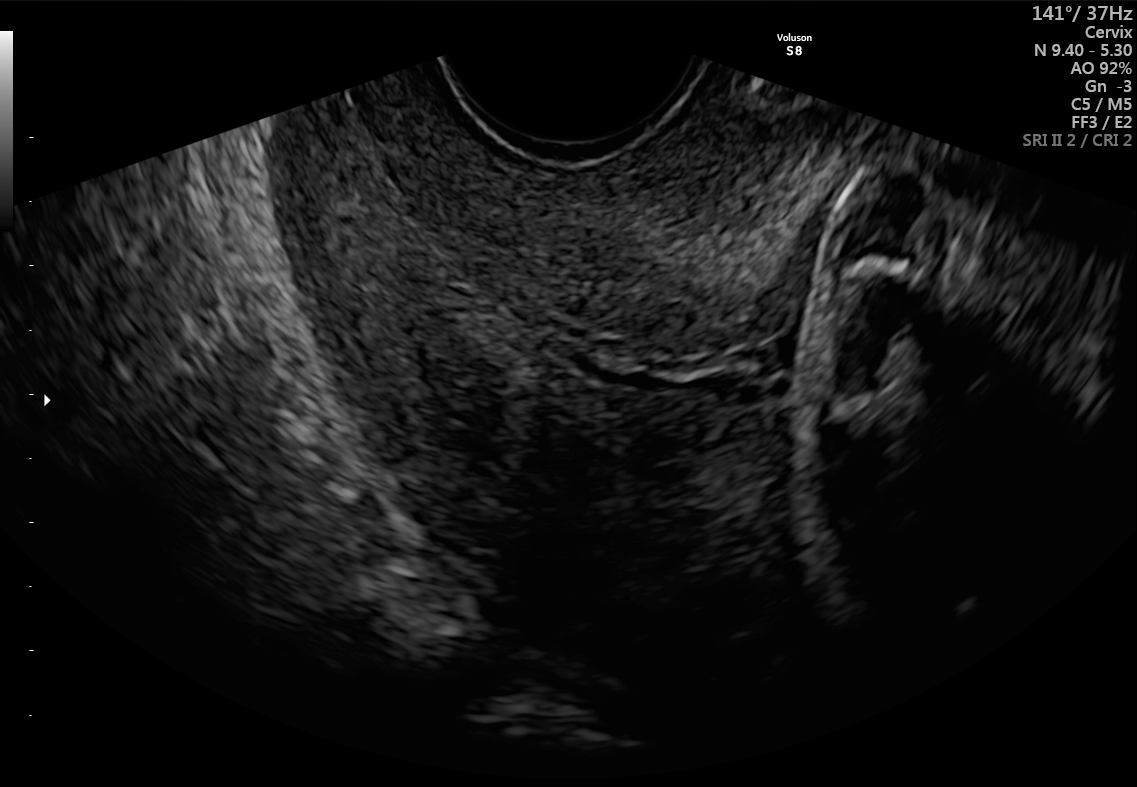
Identify the standard plane in this ultrasound image: fetal abdomen, fetal brain, fetal femur, fetal thorax, maternal cervix, or other. If it's fetal brain and one of the three standard brain planes (trans-thalamic, trans-cerebellum, trans-ventricular), name which.

Maternal cervix